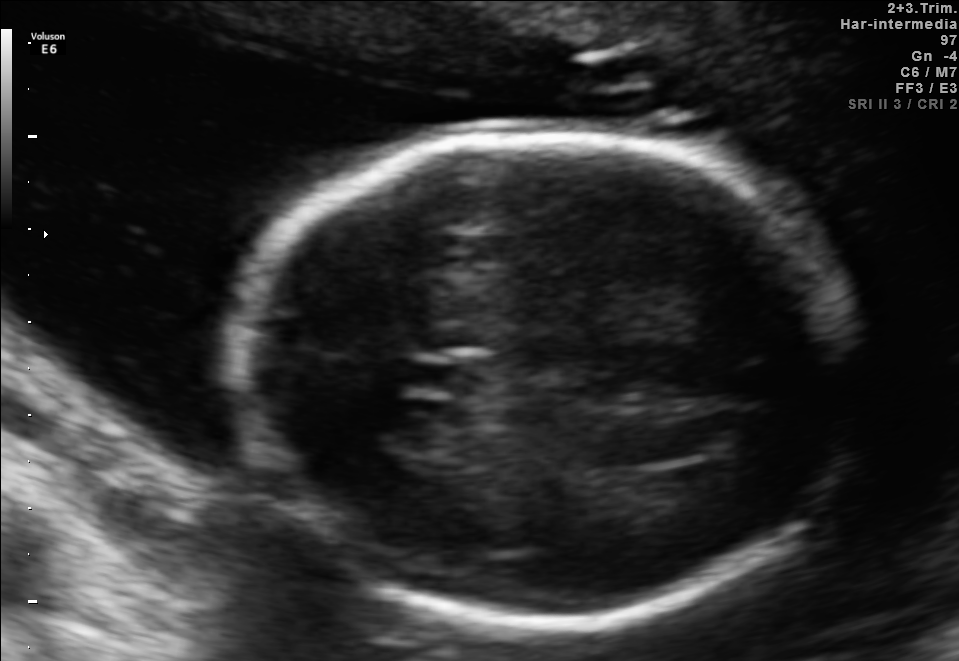
In this fetal brain, trans-thalamic plane, give bounding boxes for the head outline, cavum septum pellucidum (CSP), and lateral ventricle (LV), where visible.

Head: [239,135,850,620]
CSP: [401,362,468,392]